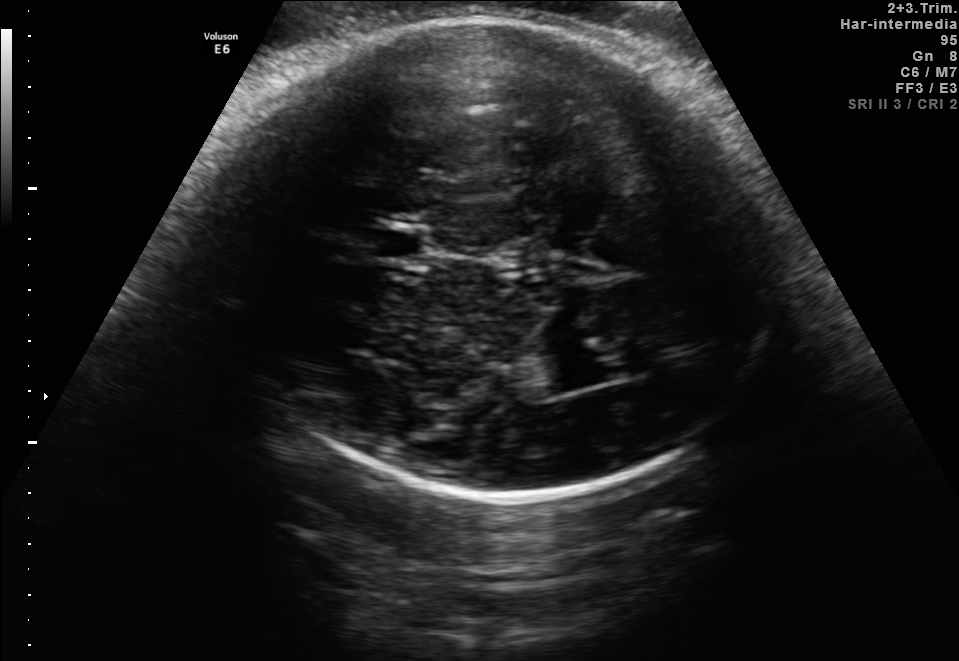
In this fetal brain, trans-thalamic plane, give the bounding box of the lateral ventricle.

[533,347,603,399]